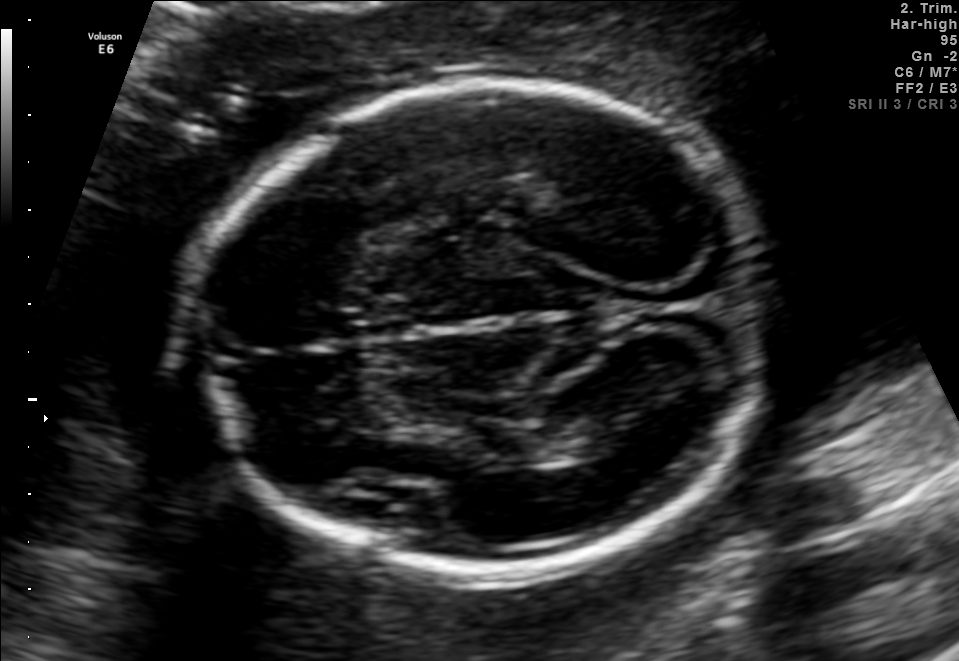
Fetal brain, trans-thalamic plane. Where is the lateral ventricle?

Lateral ventricle bounding box: [532,408,640,468]